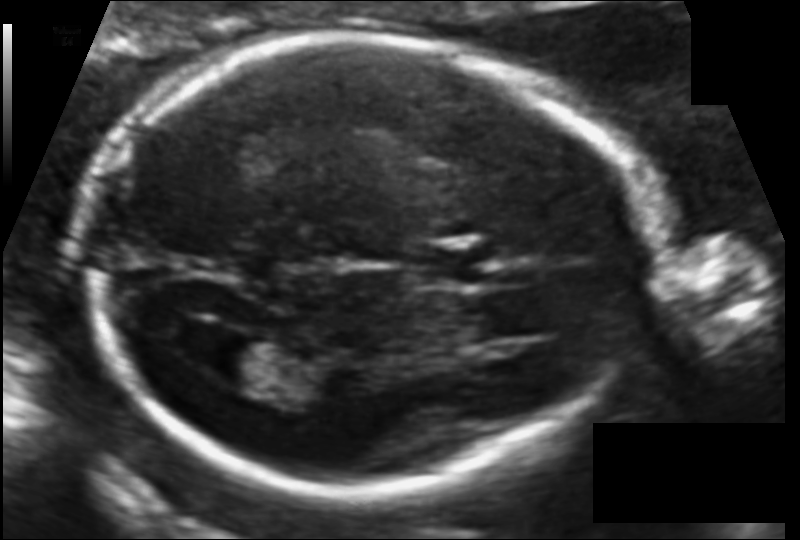
Fetal head ultrasound. Image width: 87.0 mm. Locate the cavum septum pellucidum.

CSP: [413,245,477,285]